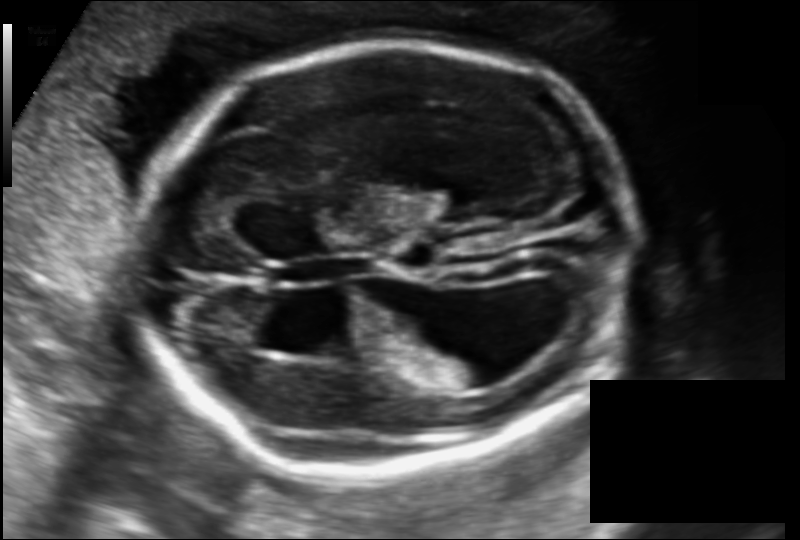
Estimate the fetal head circumference from this 2D ultrasound.

Head circumference: 213.5 mm (image width 112.8 mm).